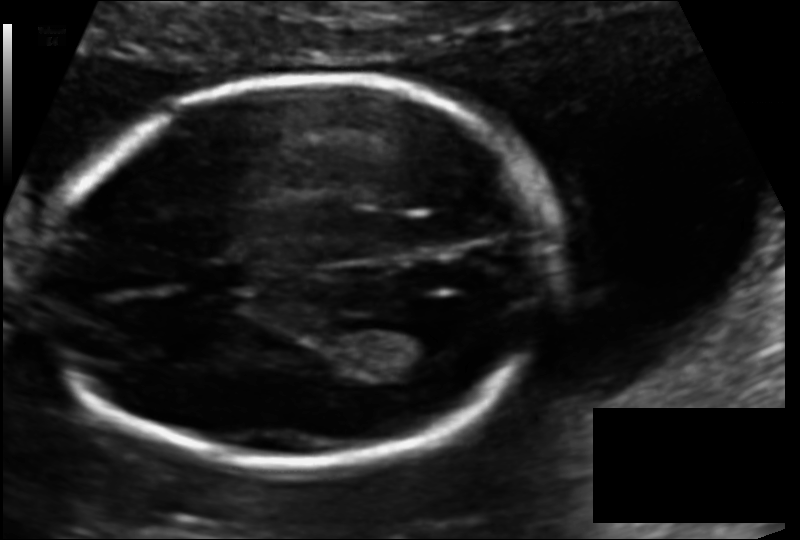
Fetal head ultrasound. Image width: 90.5 mm. Locate the lateral ventricle.

Lateral ventricle: [355,310,450,374]